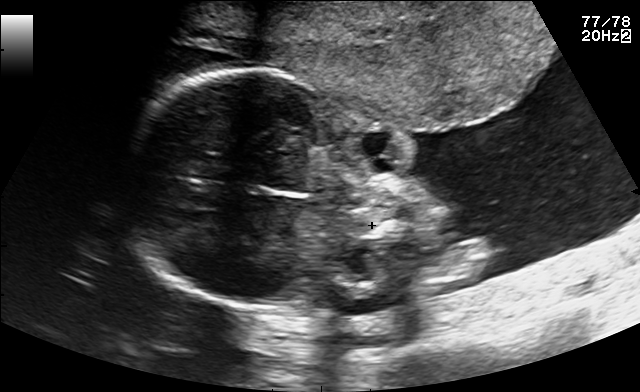
Identify the standard plane in this ultrasound image: fetal abdomen, fetal brain, fetal femur, fetal thorax, maternal cervix, or other. If it's fetal brain and one of the three standard brain planes (trans-thalamic, trans-cerebellum, trans-ventricular), name which.

Other